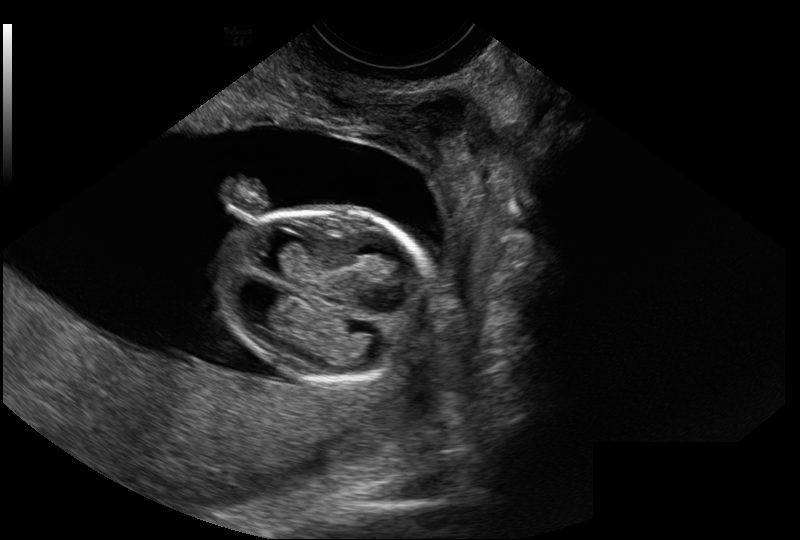
Estimate the fetal head circumference from this 2D ultrasound. Image width: 91.6 mm.

Head circumference: 73.0 mm.